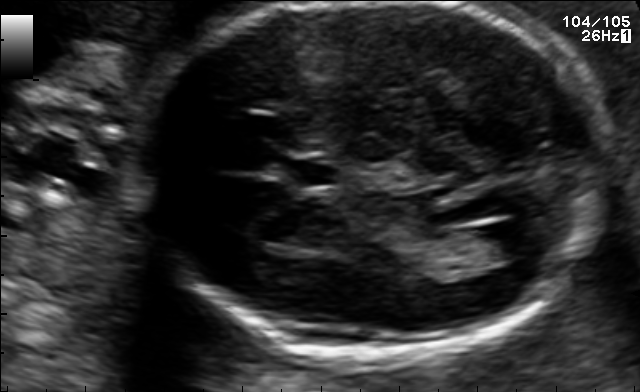
Fetal brain, trans-ventricular plane. Where is the lateral ventricle?

Lateral ventricle bounding box: [478,207,556,265]